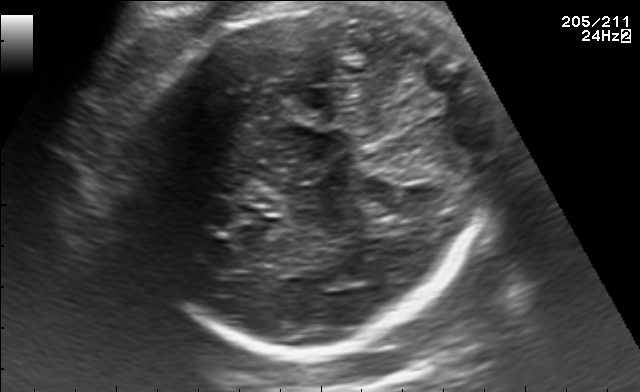
Fetal brain, trans-thalamic plane. Locate the fetal head.

Head: [126,7,491,351]